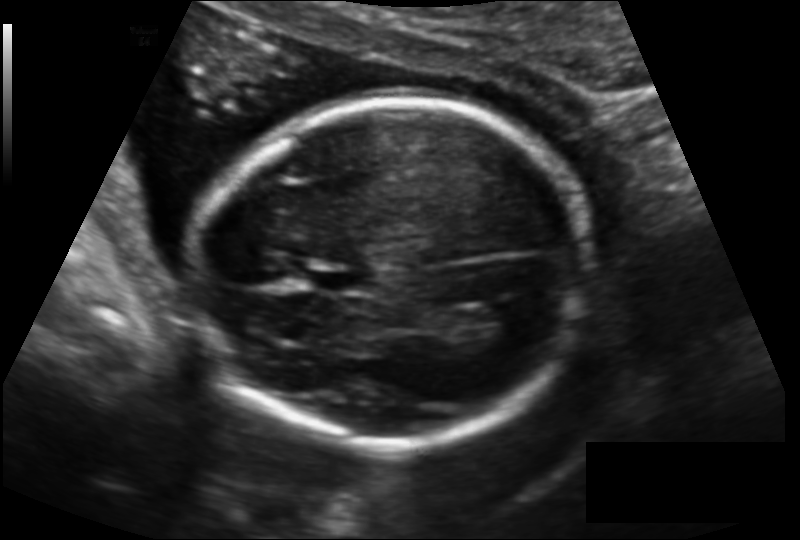
In this fetal head ultrasound, give bounding boxes for the head outline, cavum septum pellucidum (CSP), and lateral ventricle (LV), where visible. Image width: 111.8 mm.

Head: [201,99,591,444]
CSP: [309,264,370,297]
Lateral ventricle: [472,298,533,340]